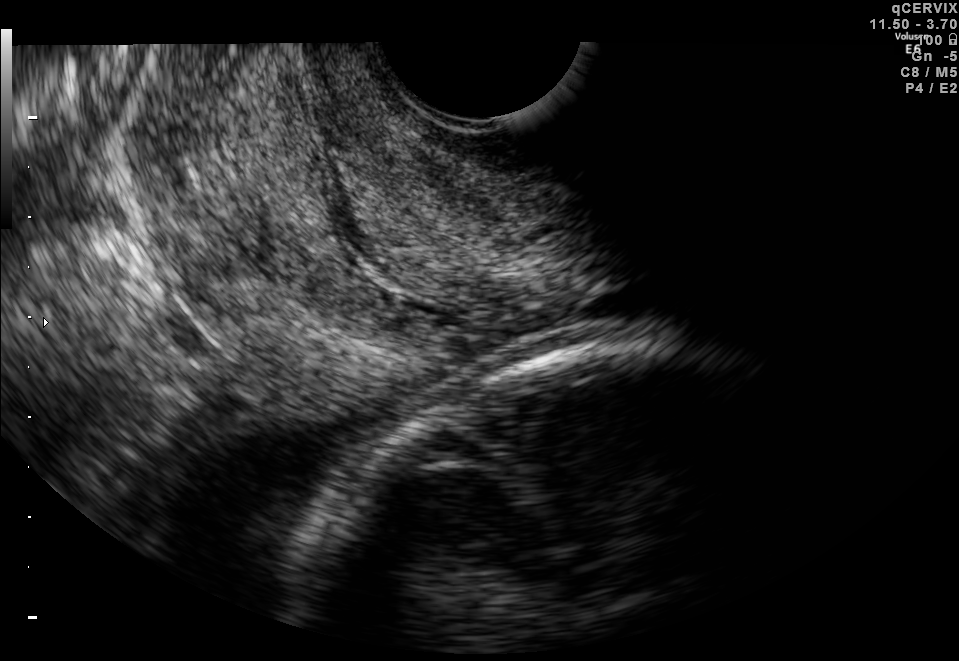
Classify this ultrasound image as one of these — fetal abdomen, fetal brain, fetal femur, fetal thorax, maternal cervix, or other. If it's fetal brain and one of the three standard brain planes (trans-thalamic, trans-cerebellum, trans-ventricular), name which.

Maternal cervix